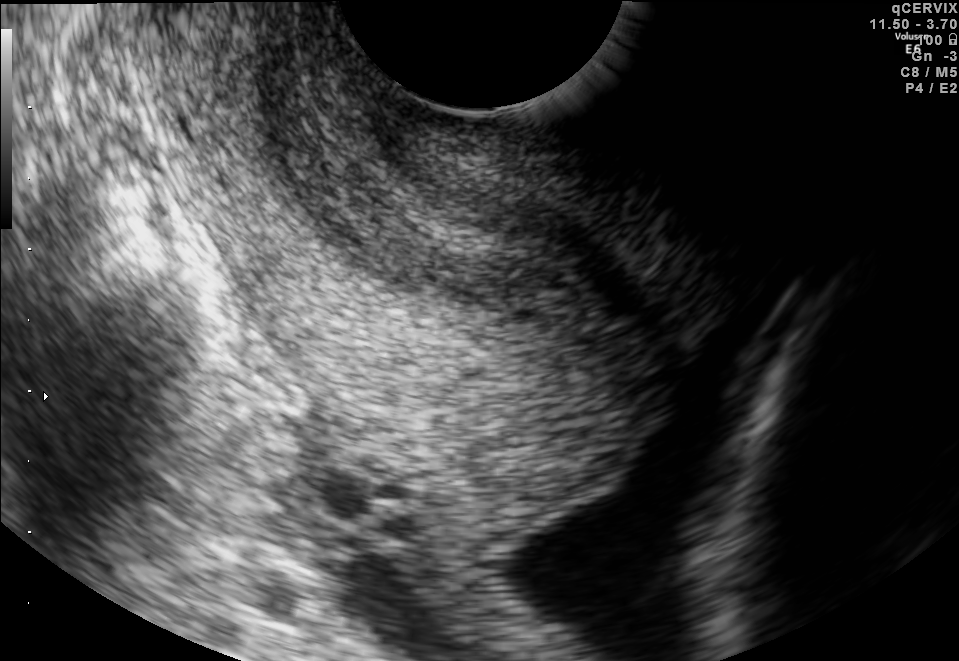
Which standard ultrasound plane is shown: fetal abdomen, fetal brain, fetal femur, fetal thorax, maternal cervix, or other? If it's fetal brain and one of the three standard brain planes (trans-thalamic, trans-cerebellum, trans-ventricular), name which.

Maternal cervix